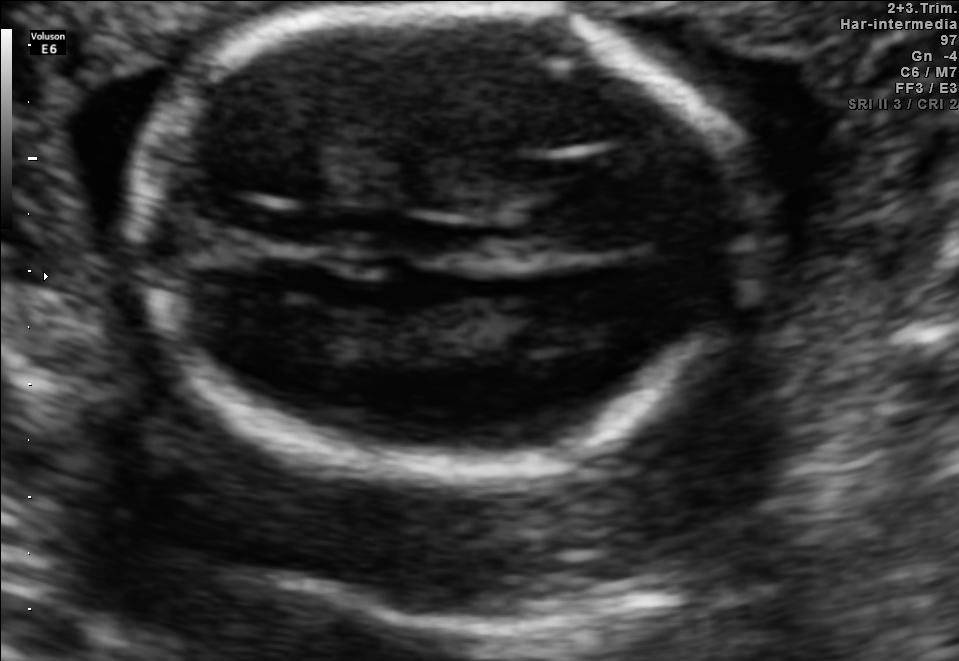
Fetal brain, trans-thalamic plane. Where is the fetal head?

Head bounding box: [134,9,765,480]